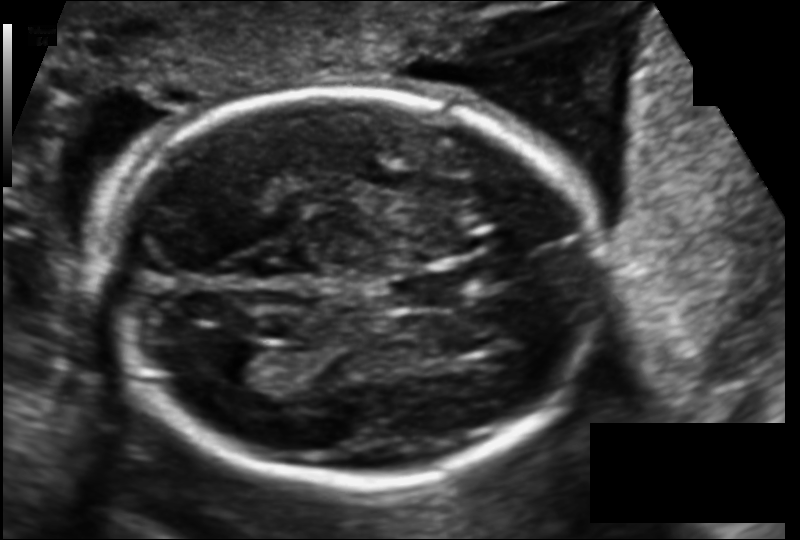
Estimate the fetal head circumference from this 2D ultrasound.

Head circumference: 189.9 mm (image width 104.3 mm).